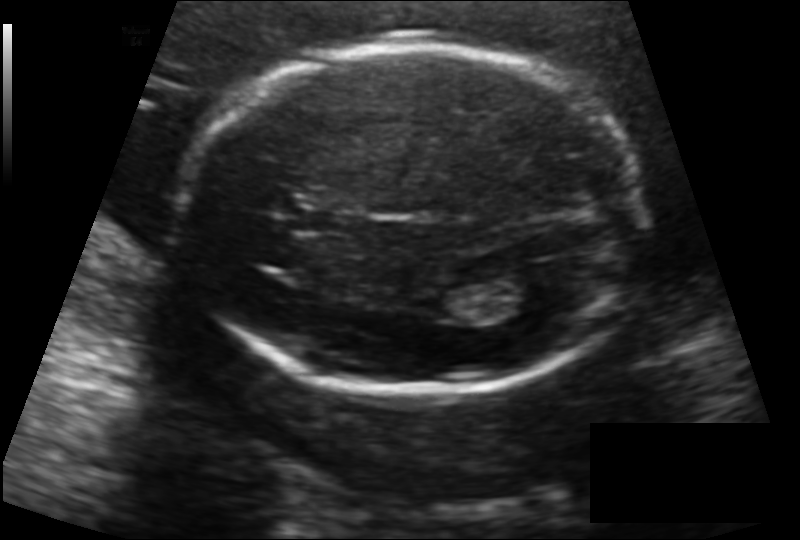
In this fetal head ultrasound, give bounding boxes for the head outline, cavum septum pellucidum (CSP), and lateral ventricle (LV), where visible. Image width: 113.3 mm.

Head: [180,47,647,394]
CSP: [291,204,358,238]
Lateral ventricle: [489,268,558,320]